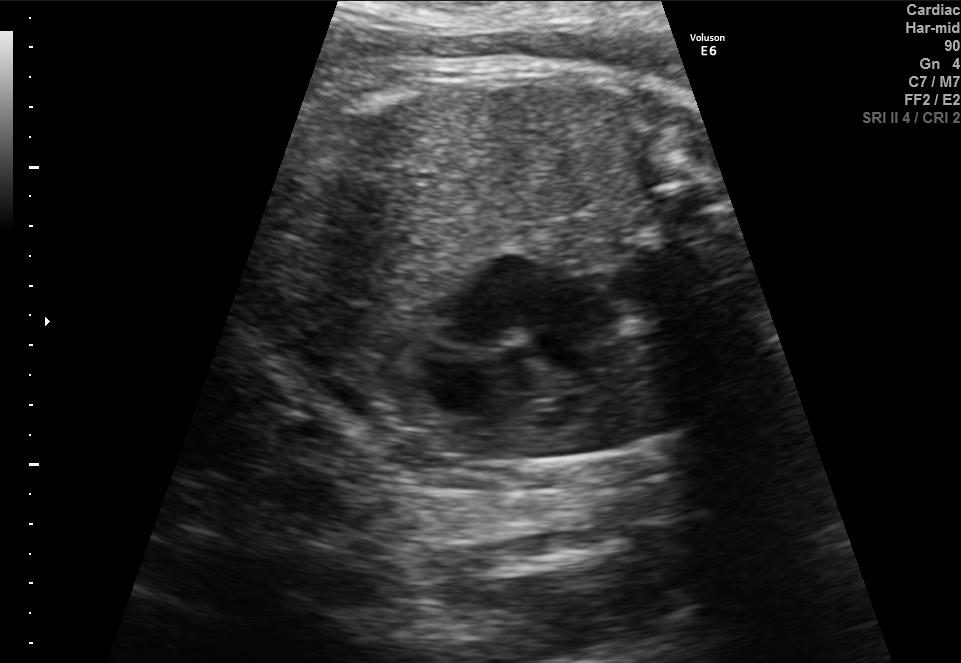
Which standard ultrasound plane is shown: fetal abdomen, fetal brain, fetal femur, fetal thorax, maternal cervix, or other? If it's fetal brain and one of the three standard brain planes (trans-thalamic, trans-cerebellum, trans-ventricular), name which.

Fetal thorax